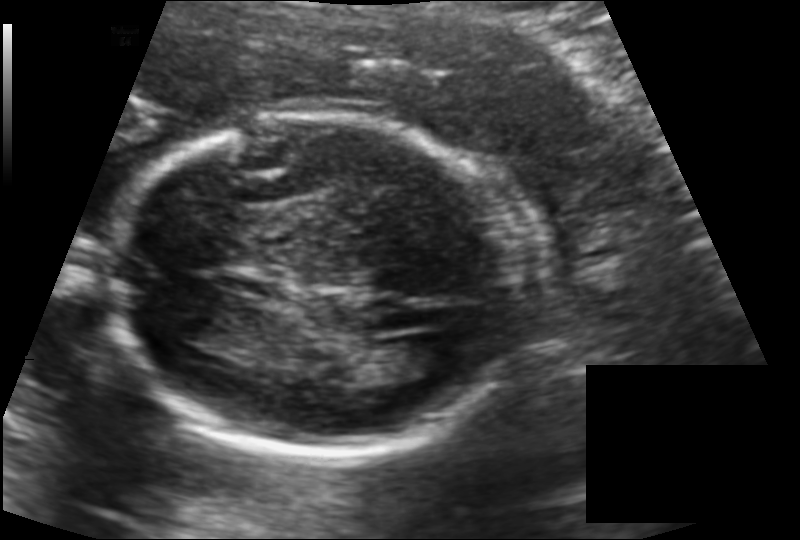
Fetal head ultrasound. Image width: 113.5 mm. Give [x1,y1,x2,y2] bounding boxes for each visible structure among: fetal head, CSP, LV.

Head: [111,115,522,459]